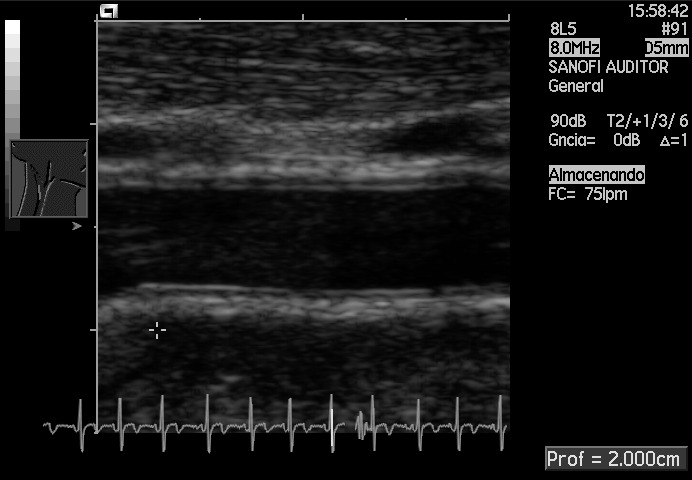
Classify this ultrasound image as one of these — fetal abdomen, fetal brain, fetal femur, fetal thorax, maternal cervix, or other. If it's fetal brain and one of the three standard brain planes (trans-thalamic, trans-cerebellum, trans-ventricular), name which.

Other